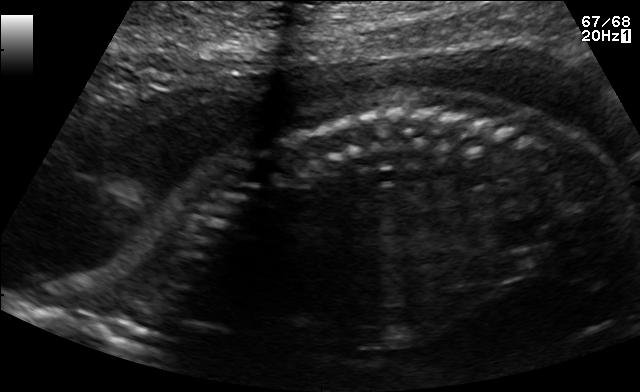
This is a 2D ultrasound frame. Does it show fetal abdomen, fetal brain, fetal femur, fetal thorax, maternal cervix, or other? If it's fetal brain and one of the three standard brain planes (trans-thalamic, trans-cerebellum, trans-ventricular), name which.

Other